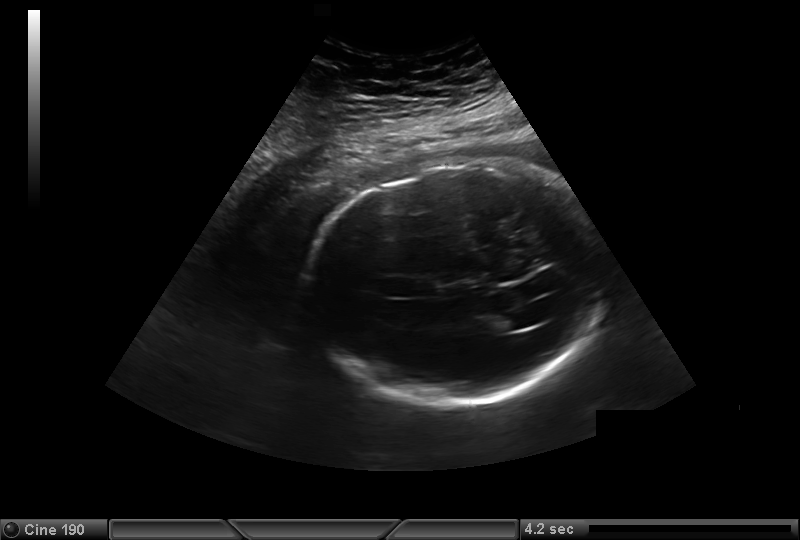
In this fetal head ultrasound, give bounding boxes for the head outline, cavum septum pellucidum (CSP), and lateral ventricle (LV), where visible. Image width: 258.3 mm.

Head: [306,164,607,405]
Lateral ventricle: [489,309,527,334]